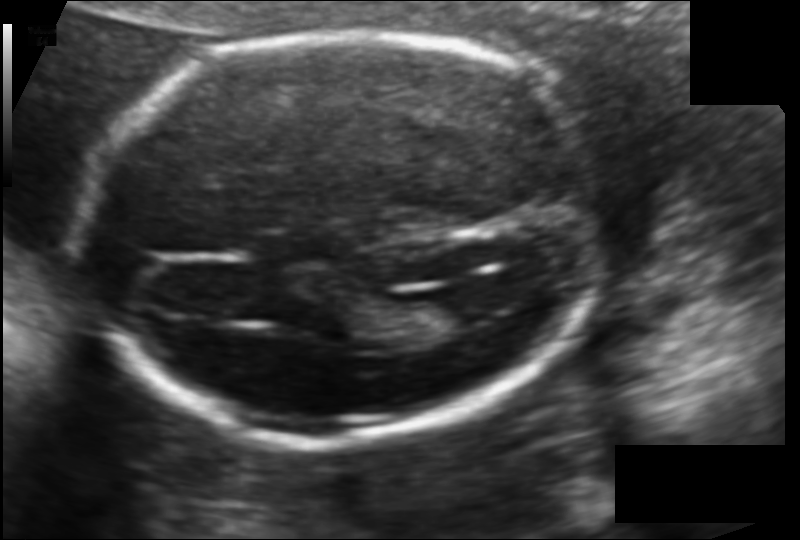
Fetal head ultrasound. Image width: 94.7 mm. Where is the fetal head?

Head bounding box: [80,29,601,440]